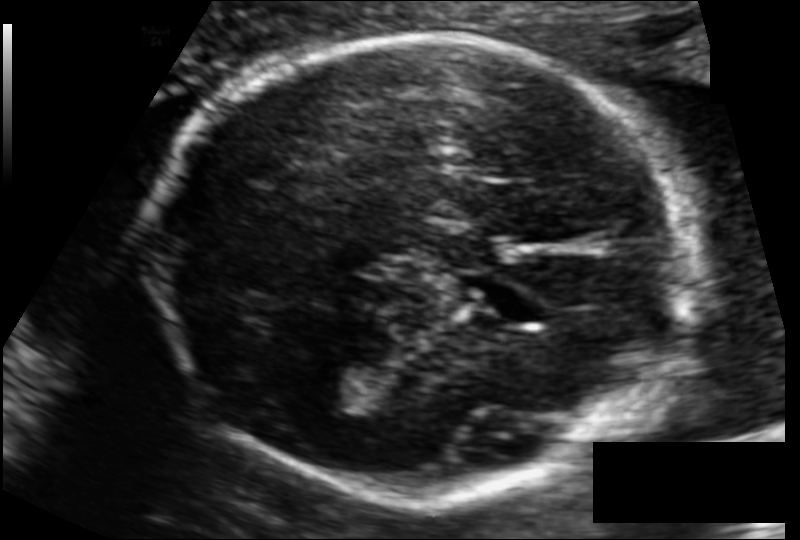
What is the fetal head circumference? Image width is 89.9 mm.

184.4 mm